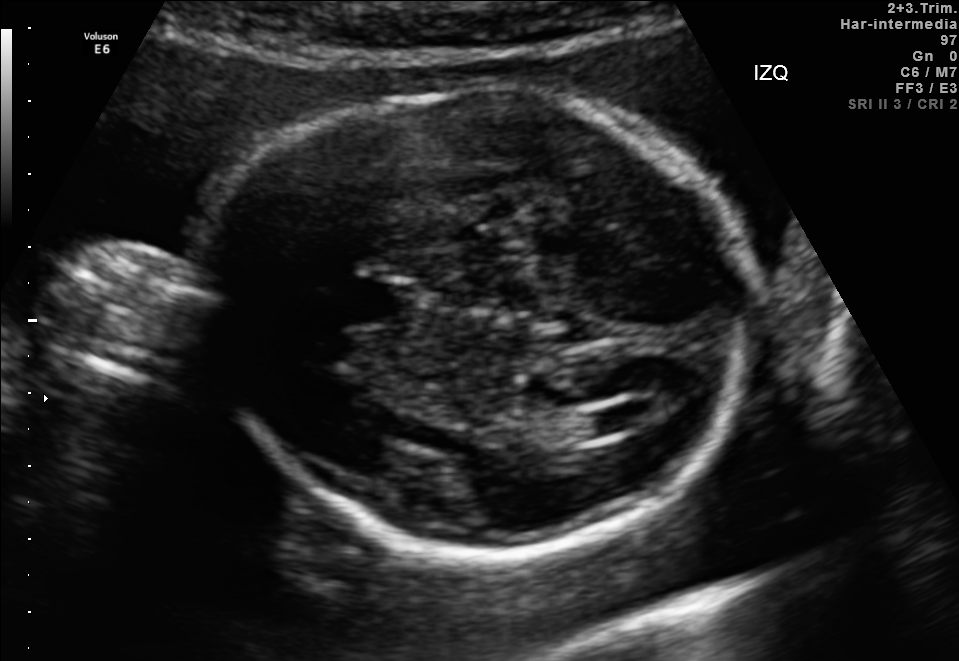
Fetal brain, trans-ventricular plane. Locate the fetal head.

Head: [186,78,775,565]